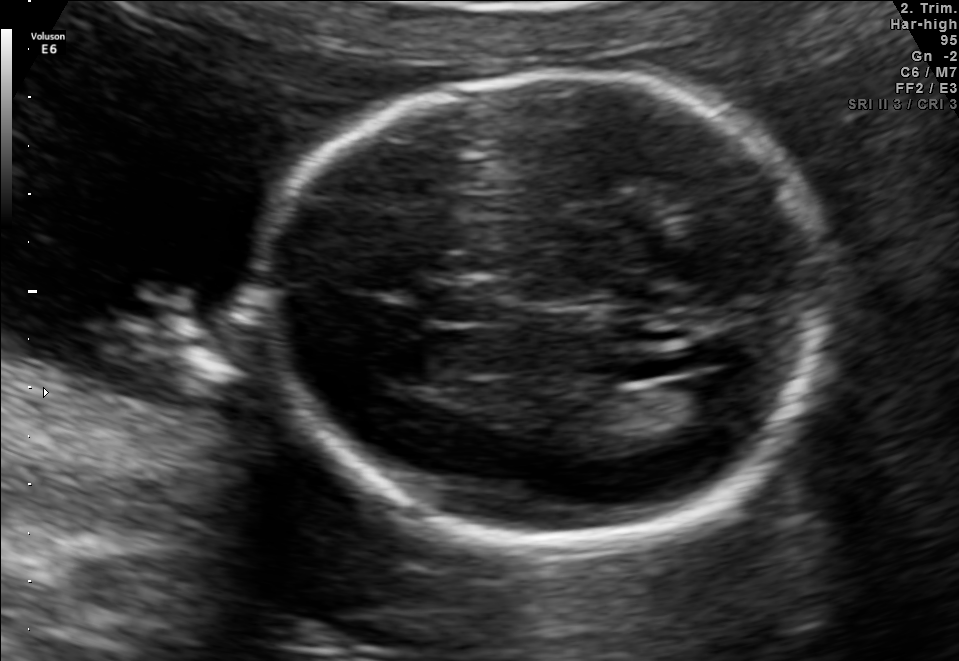
Fetal brain, trans-ventricular plane. Where is the cavum septum pellucidum?

CSP bounding box: [427,290,497,323]